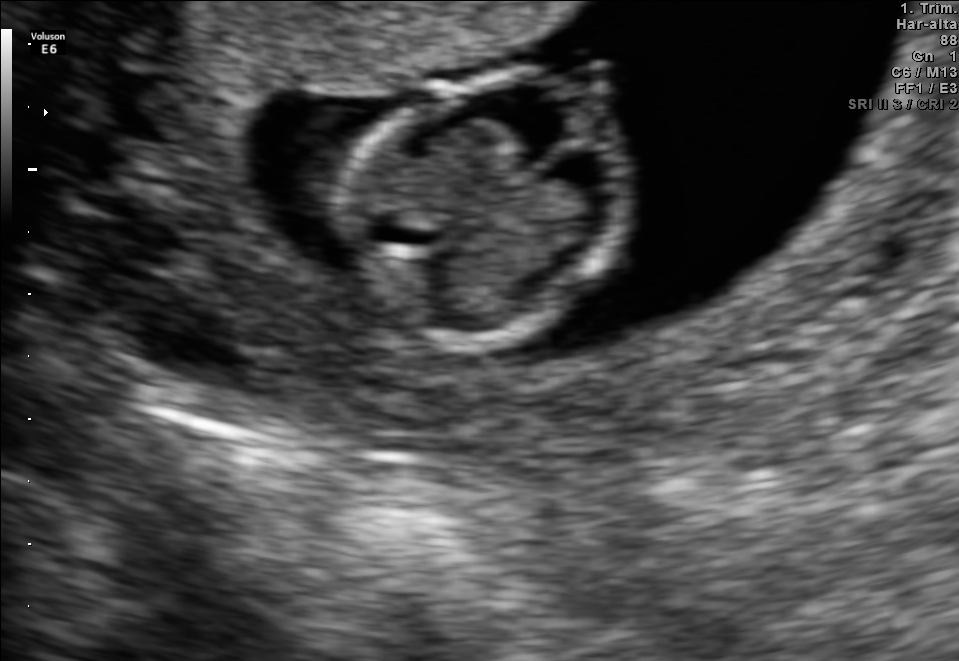
Fetal brain, trans-thalamic plane. Locate the fetal head.

Head: [347,70,638,341]